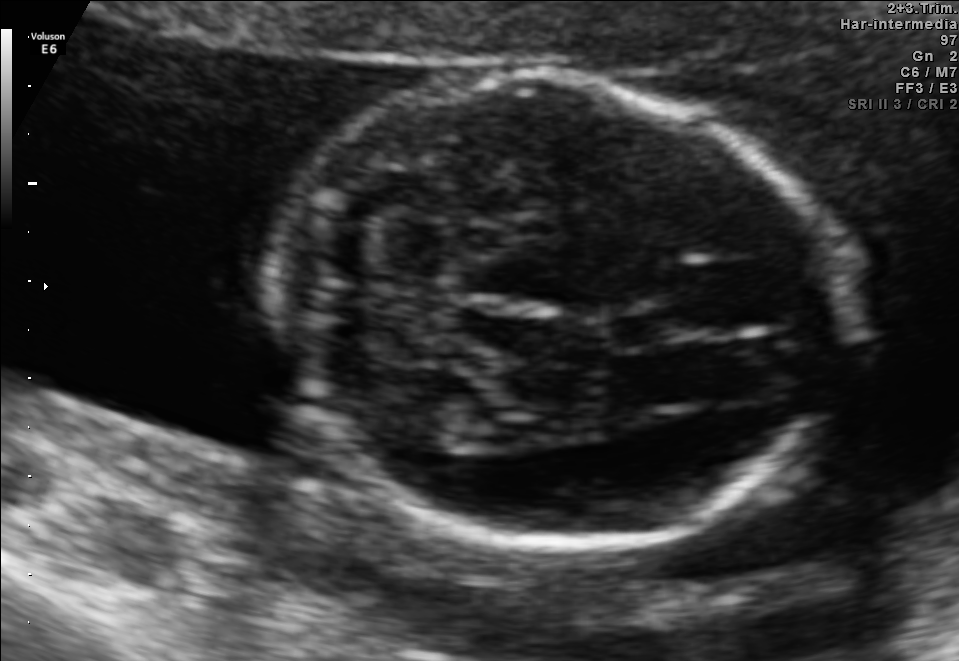
Fetal brain, trans-cerebellum plane. Locate the fetal head.

Head: [267,78,842,543]